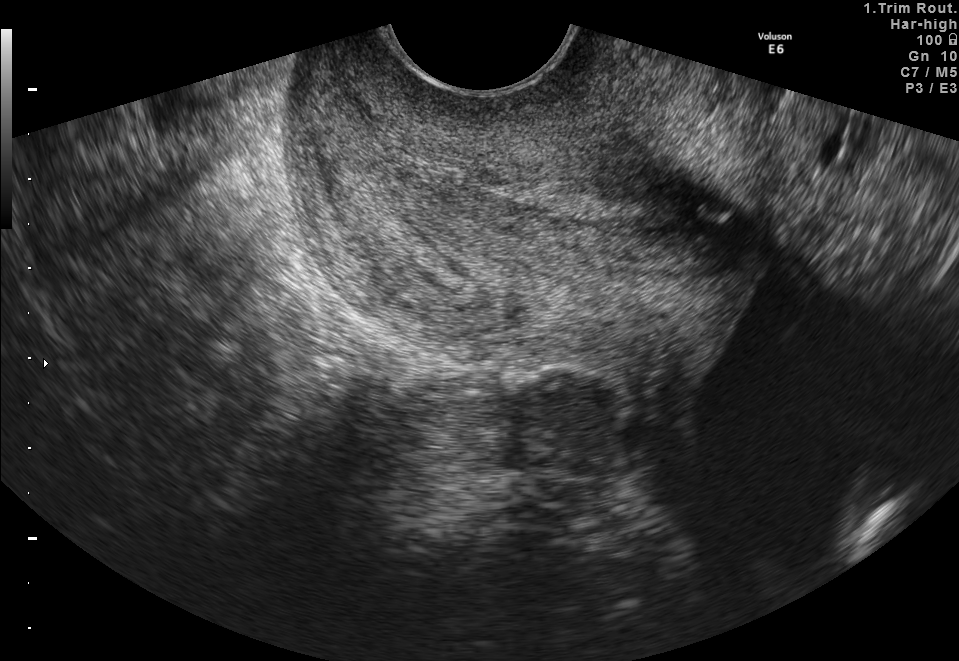
Which standard ultrasound plane is shown: fetal abdomen, fetal brain, fetal femur, fetal thorax, maternal cervix, or other? If it's fetal brain and one of the three standard brain planes (trans-thalamic, trans-cerebellum, trans-ventricular), name which.

Maternal cervix